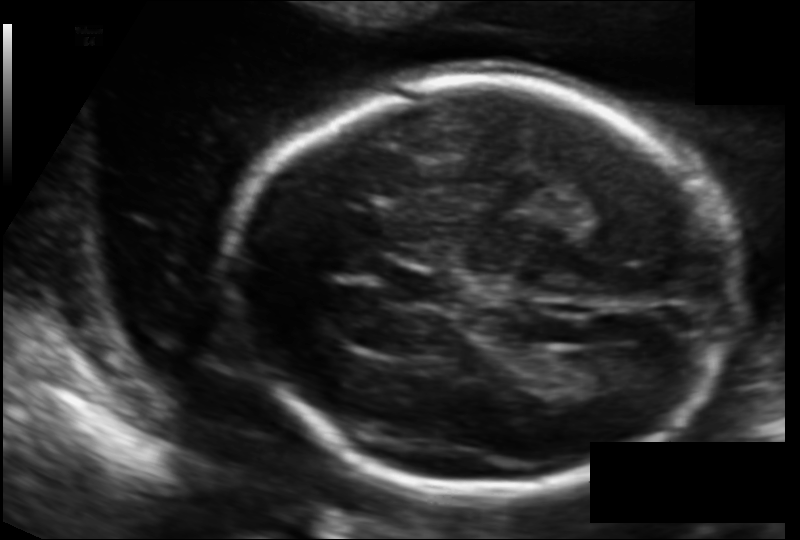
In this fetal head ultrasound, give the bounding box of the cavum septum pellucidum. Image width: 100.4 mm.

[383,260,463,316]